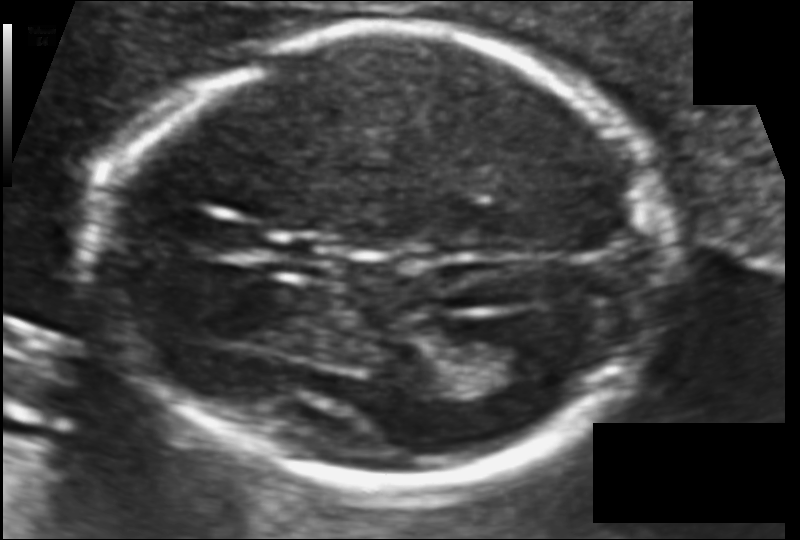
Measure the fetal head circumference shown in this ultrasound image. Image width: 78.9 mm.

Head circumference: 167.4 mm.